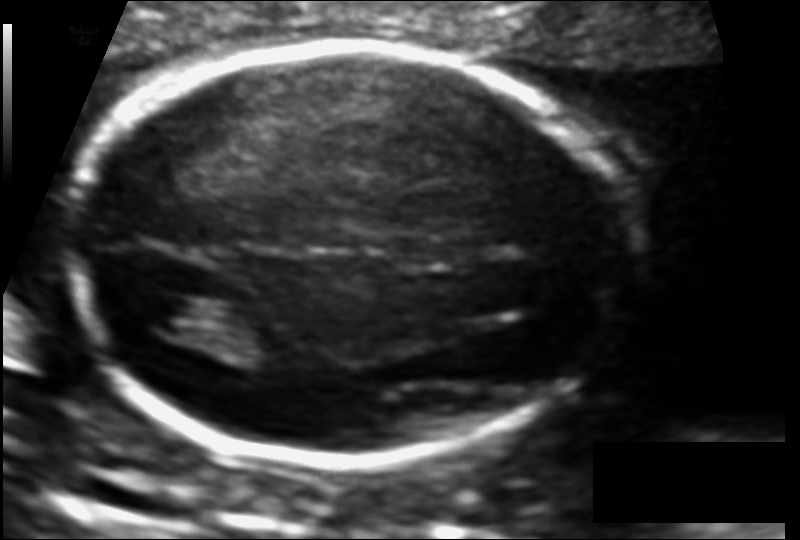
In this fetal head ultrasound, give the bounding box of the lateral ventricle. Image width: 88.9 mm.

[128,282,214,346]